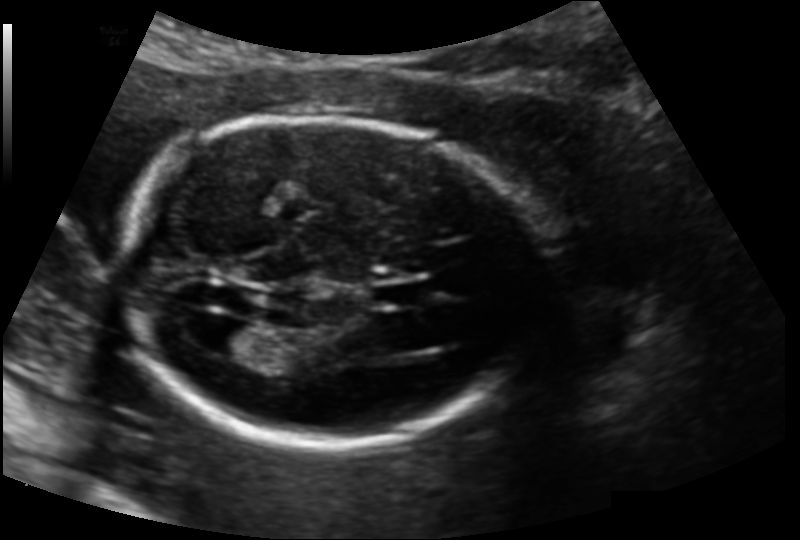
Fetal head ultrasound. Image width: 111.6 mm. Locate the fetal head.

Head: [117,118,536,448]